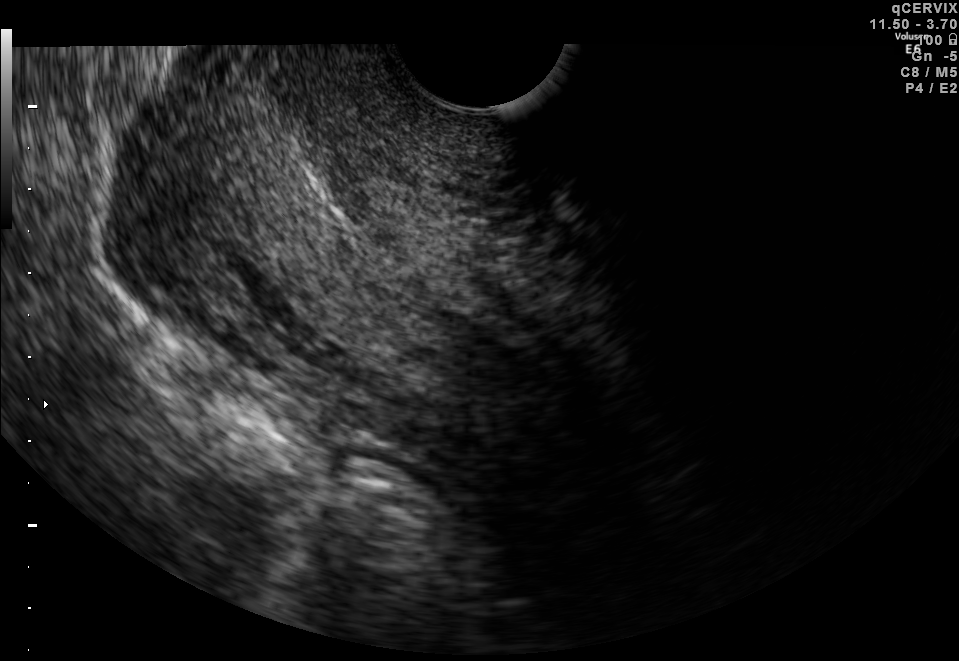
Identify the standard plane in this ultrasound image: fetal abdomen, fetal brain, fetal femur, fetal thorax, maternal cervix, or other. If it's fetal brain and one of the three standard brain planes (trans-thalamic, trans-cerebellum, trans-ventricular), name which.

Maternal cervix